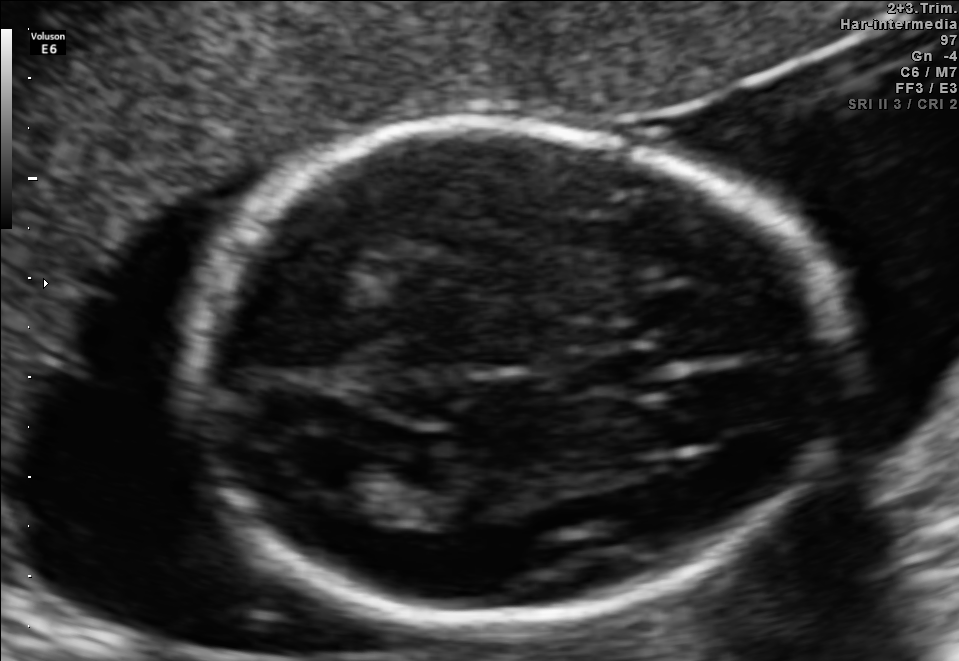
Fetal brain, trans-ventricular plane. Locate the fetal head and, if visible, the cavum septum pellucidum (CSP) and lateral ventricle (LV). Give bounding boxes as [x1,y1,x2,y2].

Head: [167,111,852,630]
CSP: [557,354,641,390]
Lateral ventricle: [283,433,381,501]